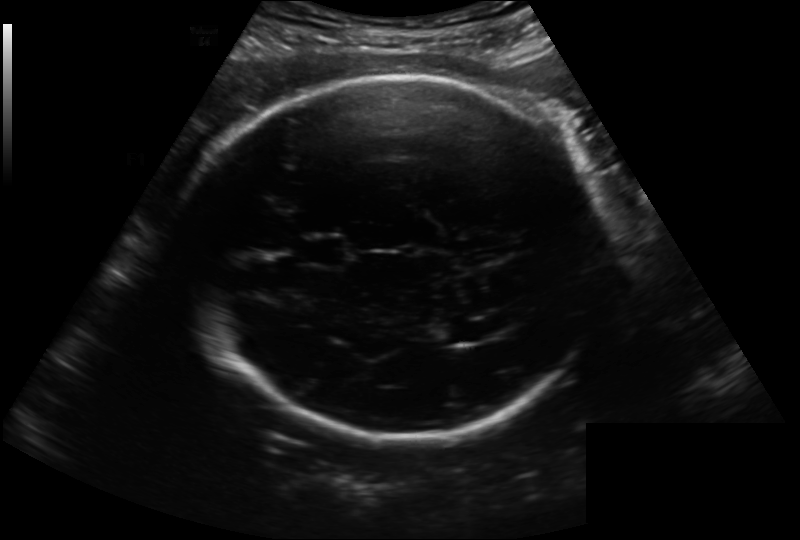
In this fetal head ultrasound, give the bounding box of the fetal head. Image width: 177.3 mm.

[179,74,607,436]